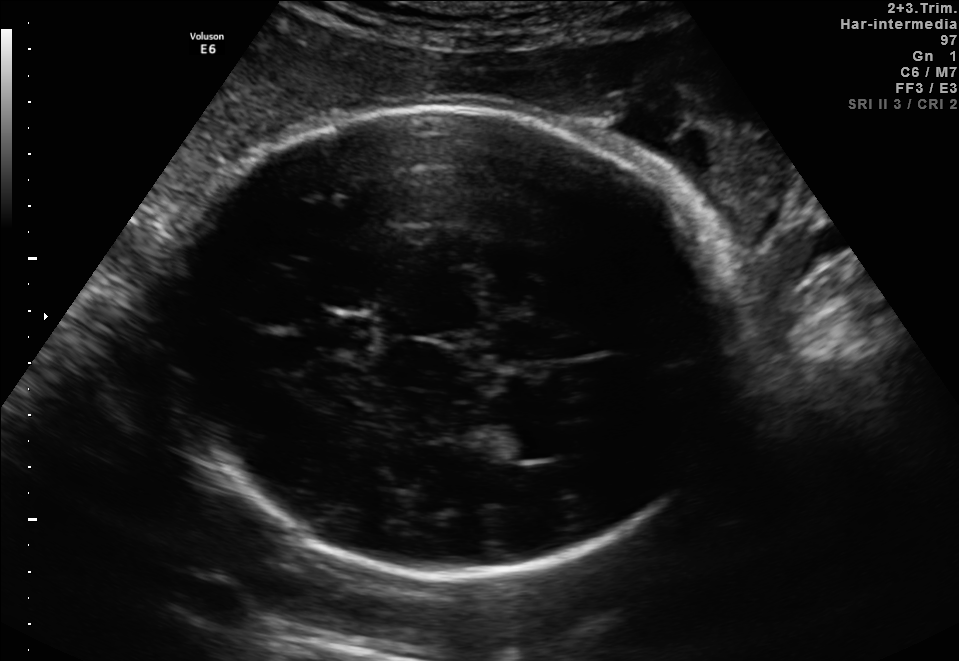
Which standard ultrasound plane is shown: fetal abdomen, fetal brain, fetal femur, fetal thorax, maternal cervix, or other? If it's fetal brain and one of the three standard brain planes (trans-thalamic, trans-cerebellum, trans-ventricular), name which.

Fetal brain (trans-thalamic plane)